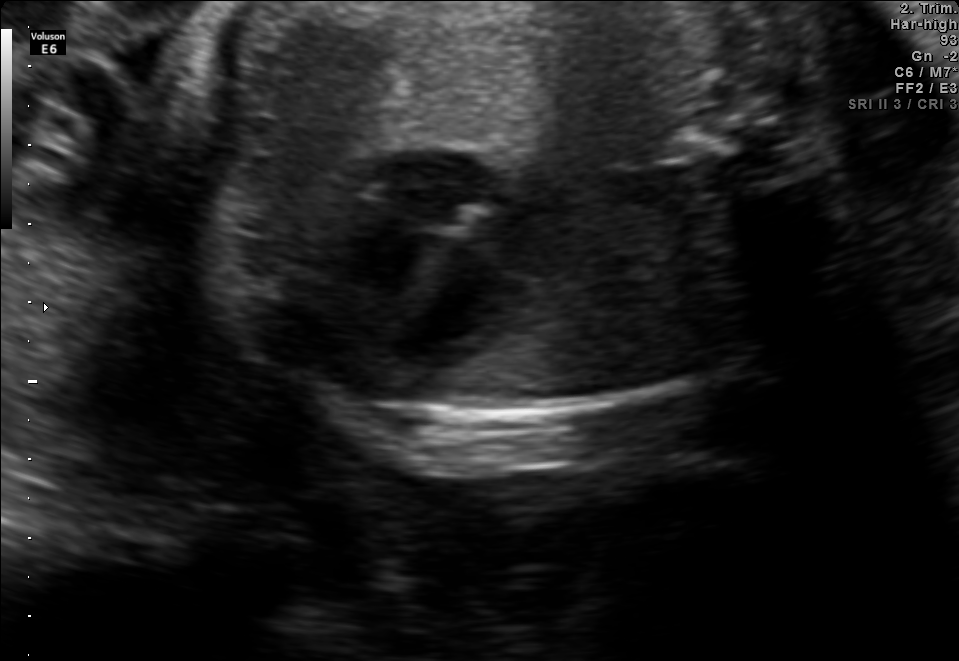
This is a 2D ultrasound frame. Does it show fetal abdomen, fetal brain, fetal femur, fetal thorax, maternal cervix, or other? If it's fetal brain and one of the three standard brain planes (trans-thalamic, trans-cerebellum, trans-ventricular), name which.

Fetal thorax